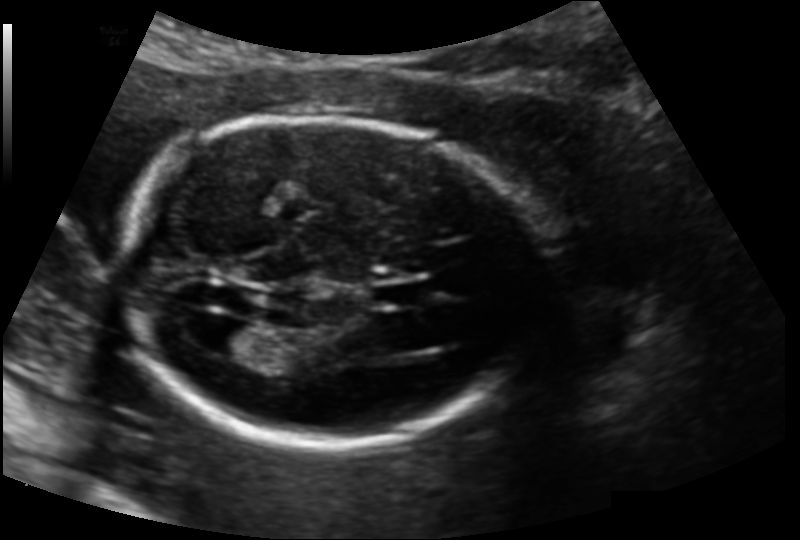
In this fetal head ultrasound, give the bounding box of the cavum septum pellucidum. Image width: 111.6 mm.

[372,277,428,311]